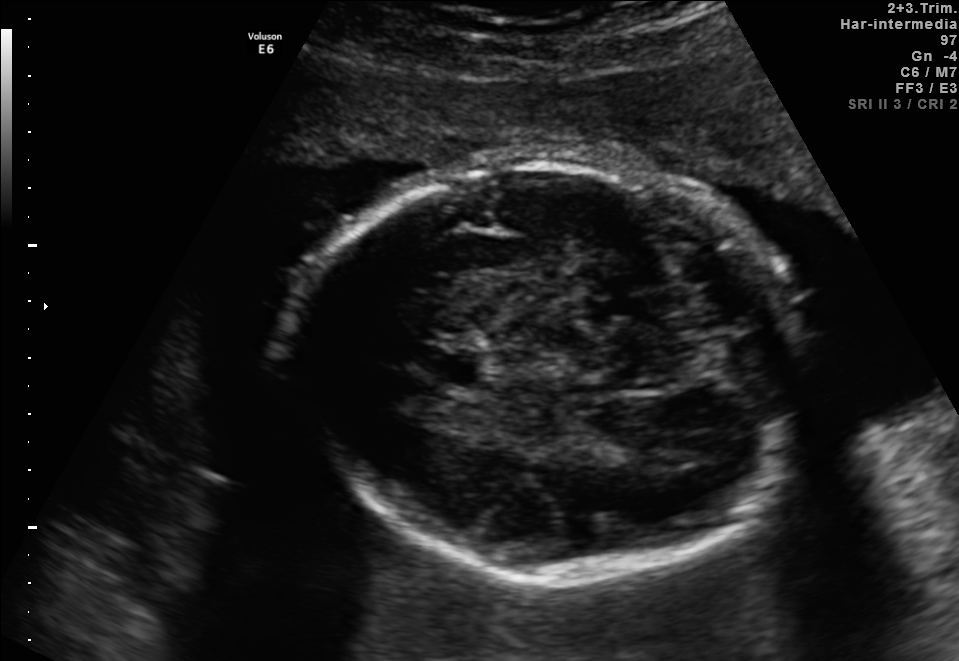
Fetal brain, trans-thalamic plane. Locate the fetal head and, if visible, the cavum septum pellucidum (CSP) and lateral ventricle (LV). Give bounding boxes as [x1,y1,x2,y2].

Head: [302,159,805,580]
CSP: [412,340,485,390]